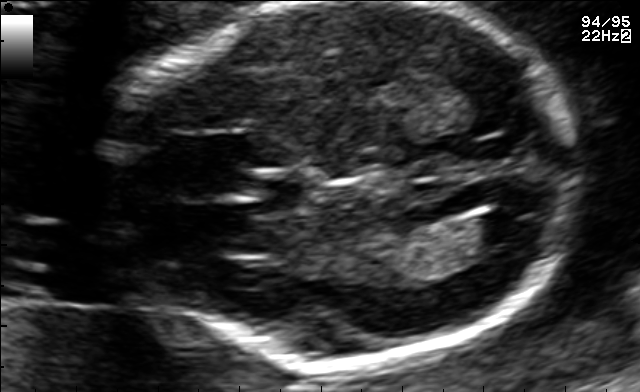
Fetal brain, trans-ventricular plane. Locate the fetal head and, if visible, the cavum septum pellucidum (CSP) and lateral ventricle (LV). Give bounding boxes as [x1,y1,x2,y2].

Head: [93,2,599,374]
CSP: [251,180,306,211]
Lateral ventricle: [467,202,537,250]